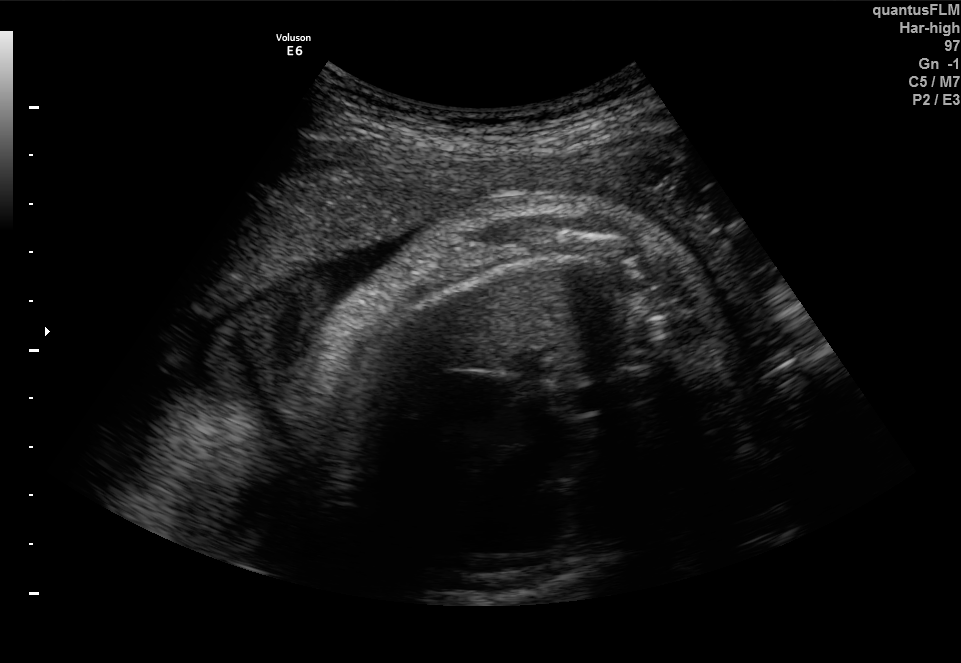
This is a 2D ultrasound frame. Does it show fetal abdomen, fetal brain, fetal femur, fetal thorax, maternal cervix, or other? If it's fetal brain and one of the three standard brain planes (trans-thalamic, trans-cerebellum, trans-ventricular), name which.

Fetal thorax